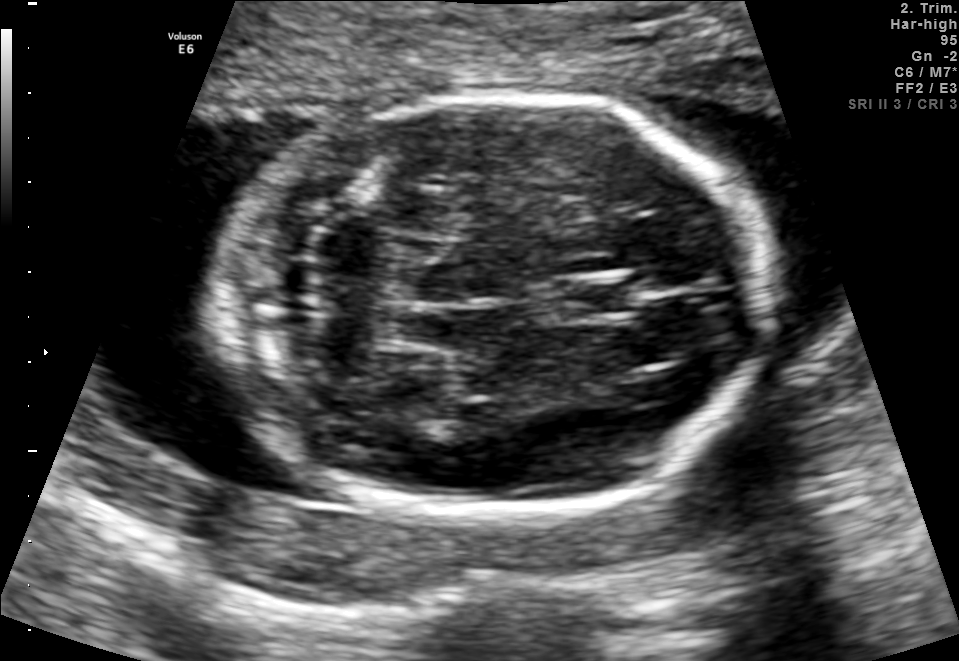
In this fetal brain, trans-cerebellum plane, give the bounding box of the cavum septum pellucidum.

[547,277,634,322]